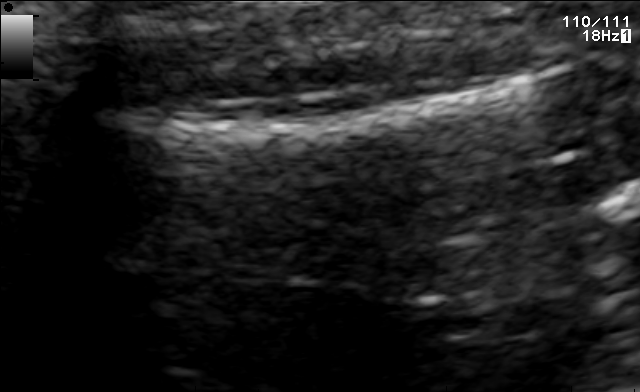
This is a 2D ultrasound frame. Does it show fetal abdomen, fetal brain, fetal femur, fetal thorax, maternal cervix, or other? If it's fetal brain and one of the three standard brain planes (trans-thalamic, trans-cerebellum, trans-ventricular), name which.

Fetal femur